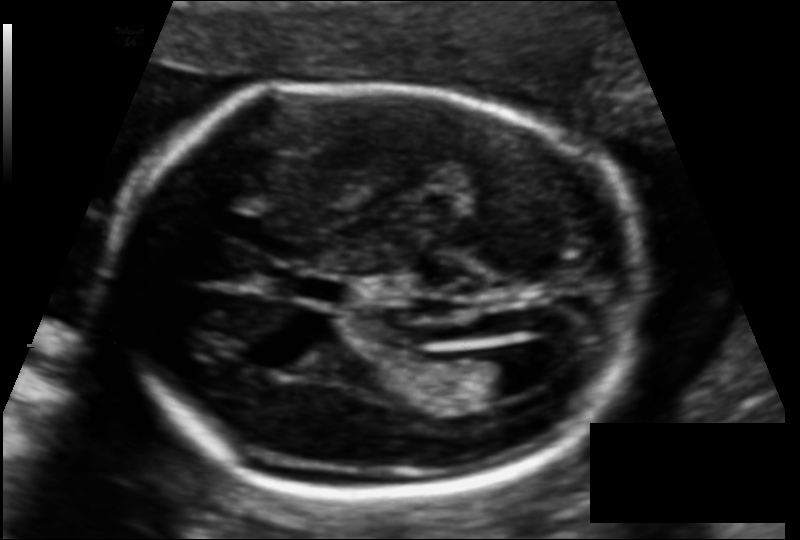
Fetal head ultrasound. Image width: 92.4 mm. Where is the lateral ventricle?

Lateral ventricle bounding box: [451,347,537,406]